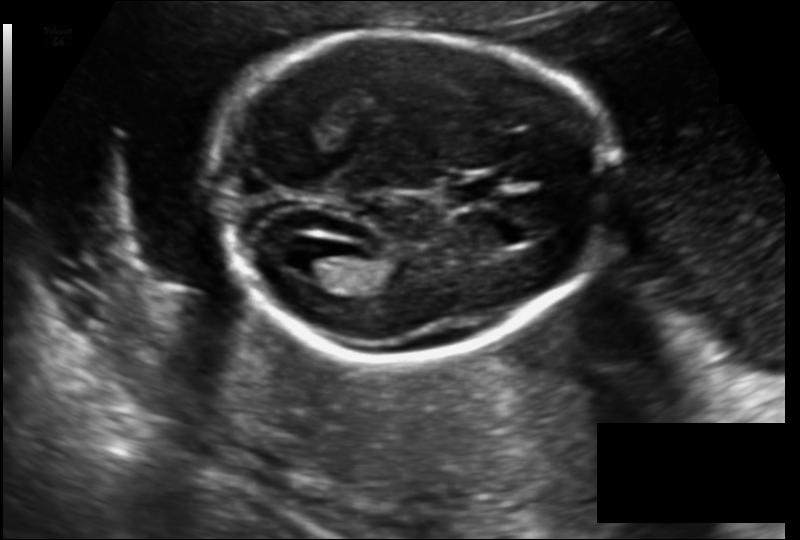
In this fetal head ultrasound, give the bounding box of the lateral ventricle. Image width: 113.3 mm.

[281,238,347,289]